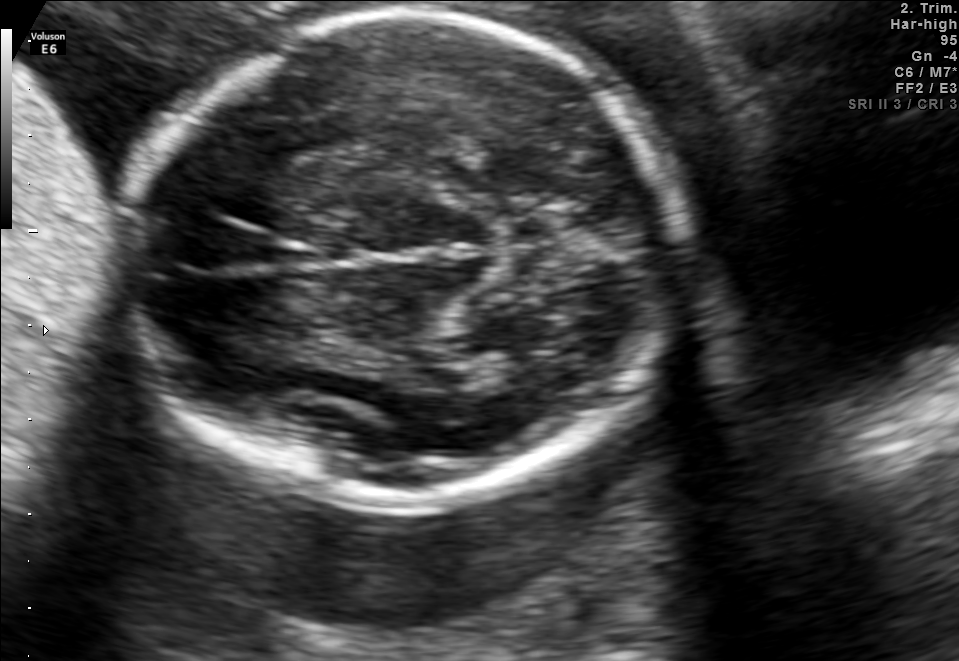
Fetal brain, trans-thalamic plane. Where is the fetal head?

Head bounding box: [121,16,684,501]